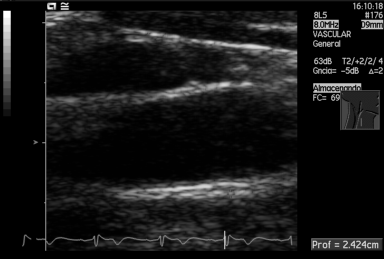
Which standard ultrasound plane is shown: fetal abdomen, fetal brain, fetal femur, fetal thorax, maternal cervix, or other? If it's fetal brain and one of the three standard brain planes (trans-thalamic, trans-cerebellum, trans-ventricular), name which.

Other